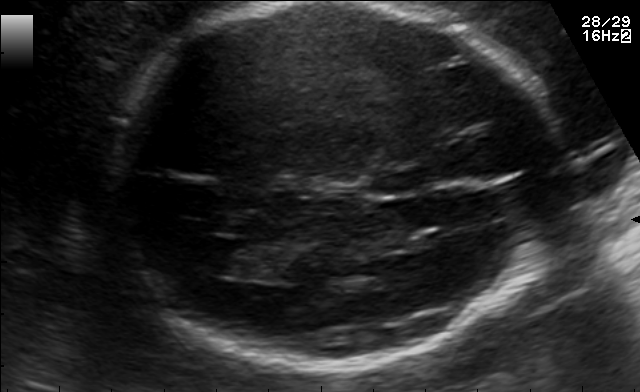
Fetal brain, trans-ventricular plane. Give [x1,y1,x2,y2] bounding boxes for each visible structure among: fetal head, CSP, LV.

Head: [89,2,581,378]
CSP: [371,168,425,198]
Lateral ventricle: [181,235,253,277]